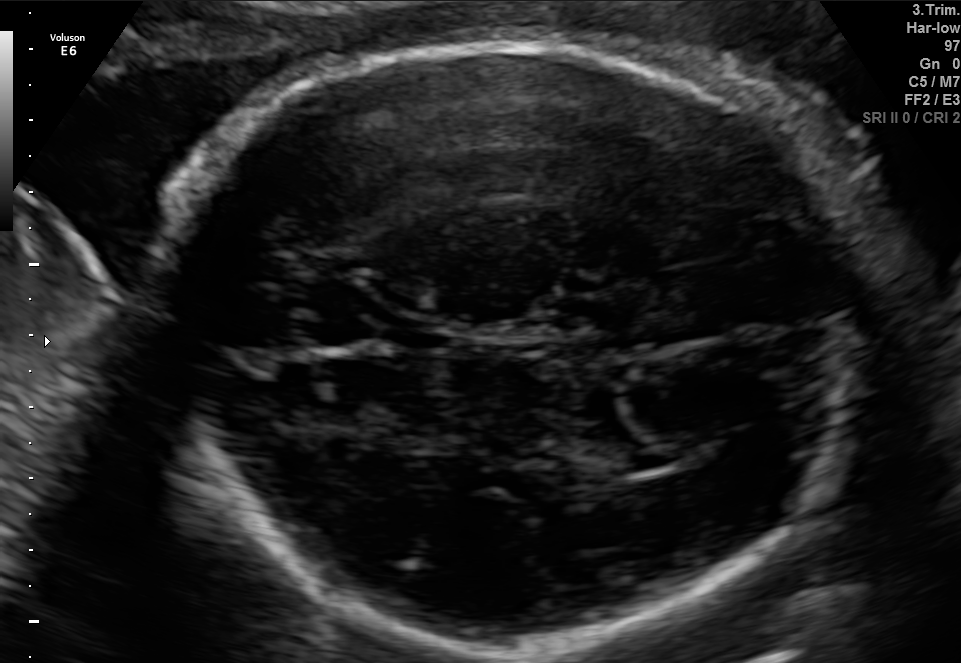
Fetal brain, trans-ventricular plane. Locate the fetal head and, if visible, the cavum septum pellucidum (CSP) and lateral ventricle (LV). Give bounding boxes as [x1,y1,x2,y2].

Head: [138,34,875,655]